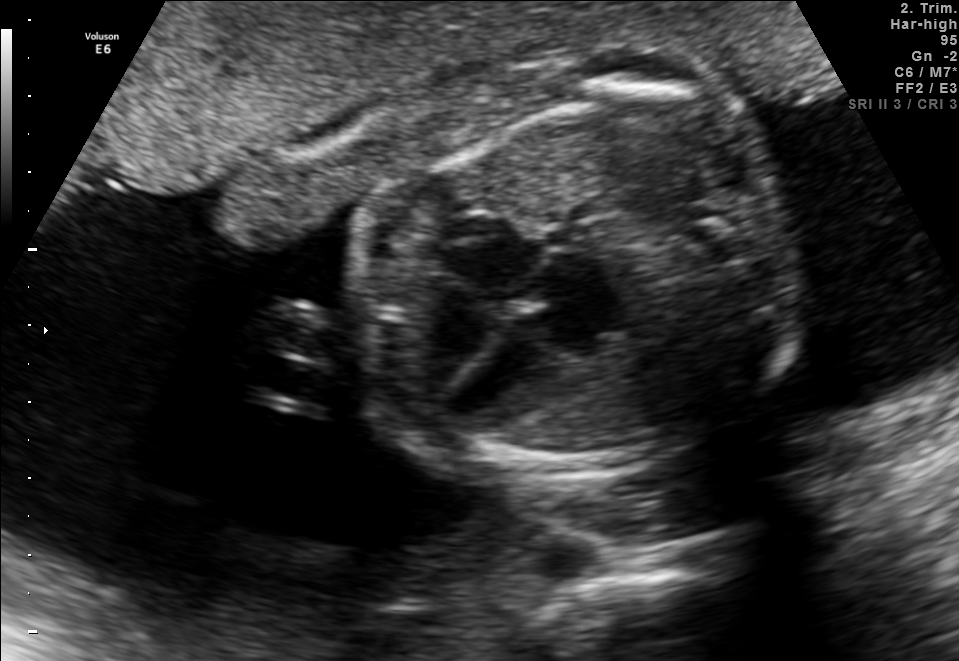
Identify the standard plane in this ultrasound image: fetal abdomen, fetal brain, fetal femur, fetal thorax, maternal cervix, or other. If it's fetal brain and one of the three standard brain planes (trans-thalamic, trans-cerebellum, trans-ventricular), name which.

Fetal thorax